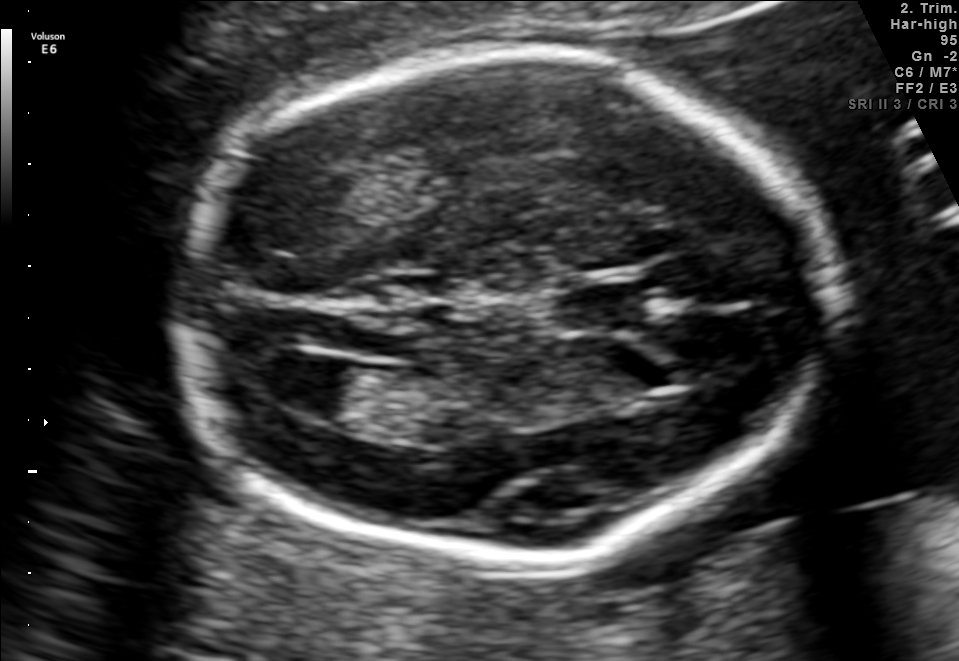
In this fetal brain, trans-ventricular plane, give the bounding box of the cavum septum pellucidum.

[543,279,674,333]